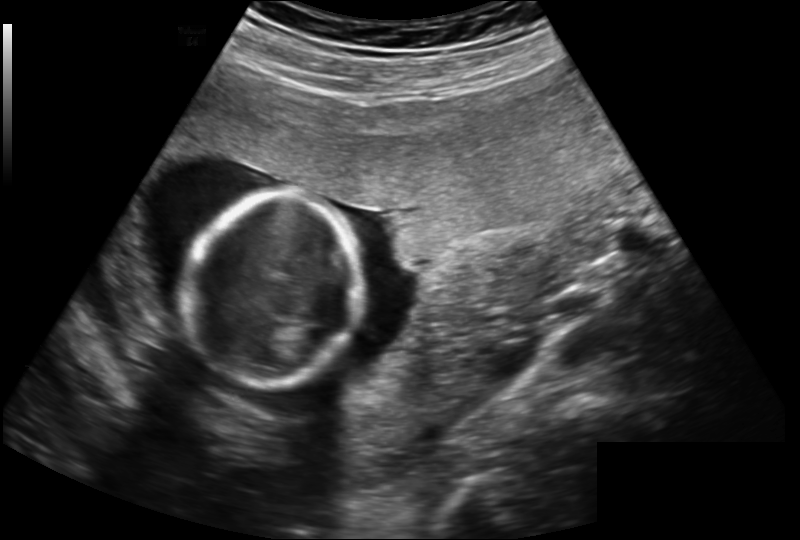
Fetal head ultrasound. Image width: 161.5 mm. Locate the fetal head.

Head: [188,193,364,388]